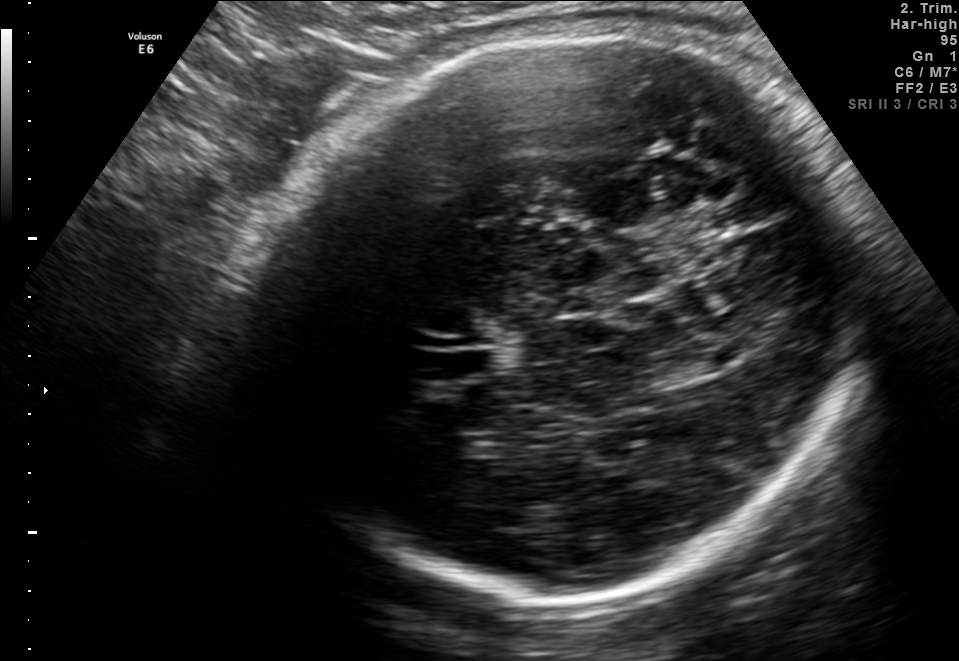
In this fetal brain, trans-thalamic plane, give the bounding box of the fetal head.

[232,32,867,597]